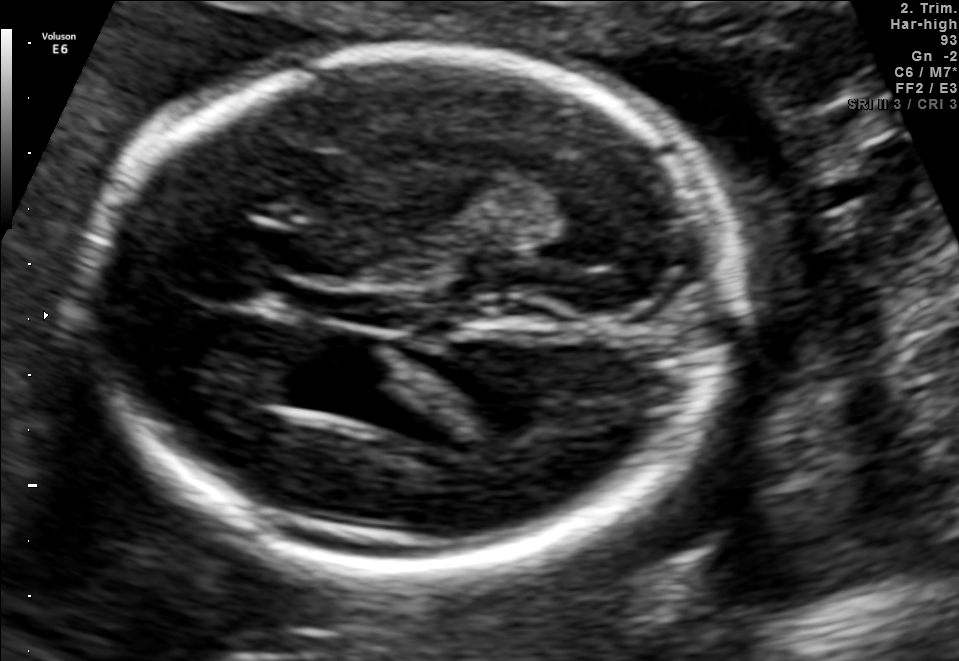
In this fetal brain, trans-thalamic plane, give the bounding box of the fetal head.

[88,49,721,568]